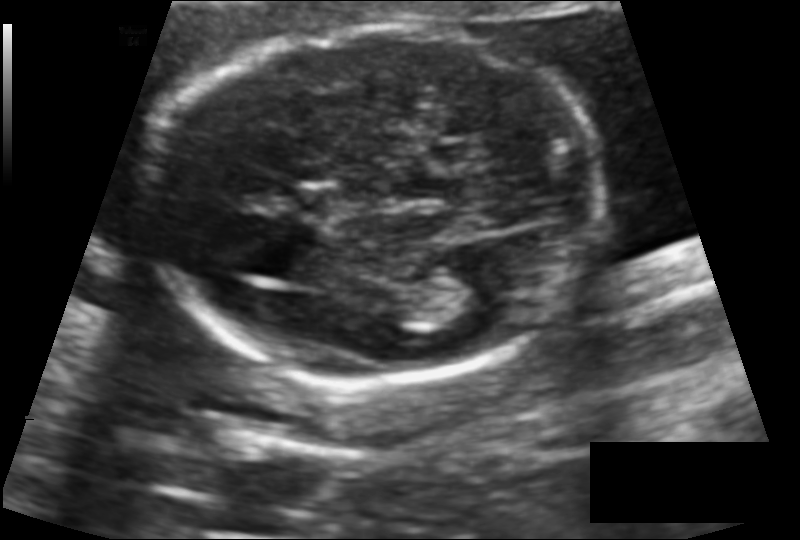
Estimate the fetal head circumference from this 2D ultrasound.

Head circumference: 156.9 mm (image width 94.4 mm).